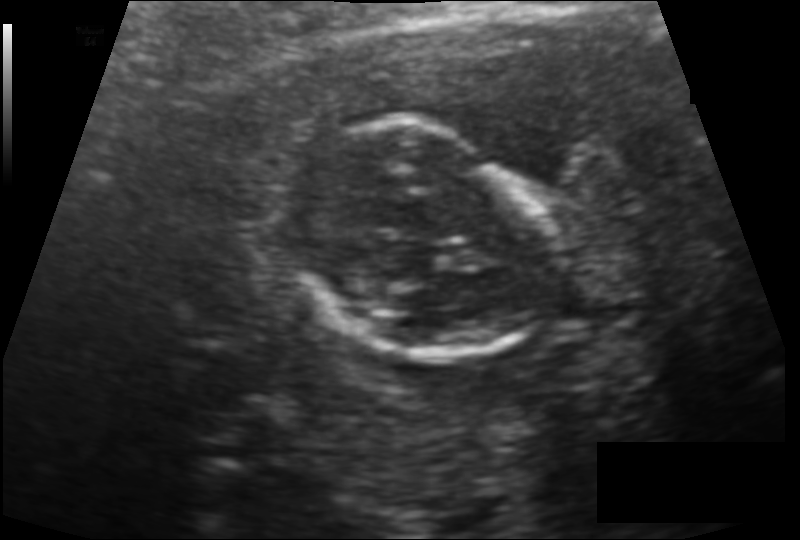
What is the fetal head circumference? Image width is 91.6 mm.

97.2 mm